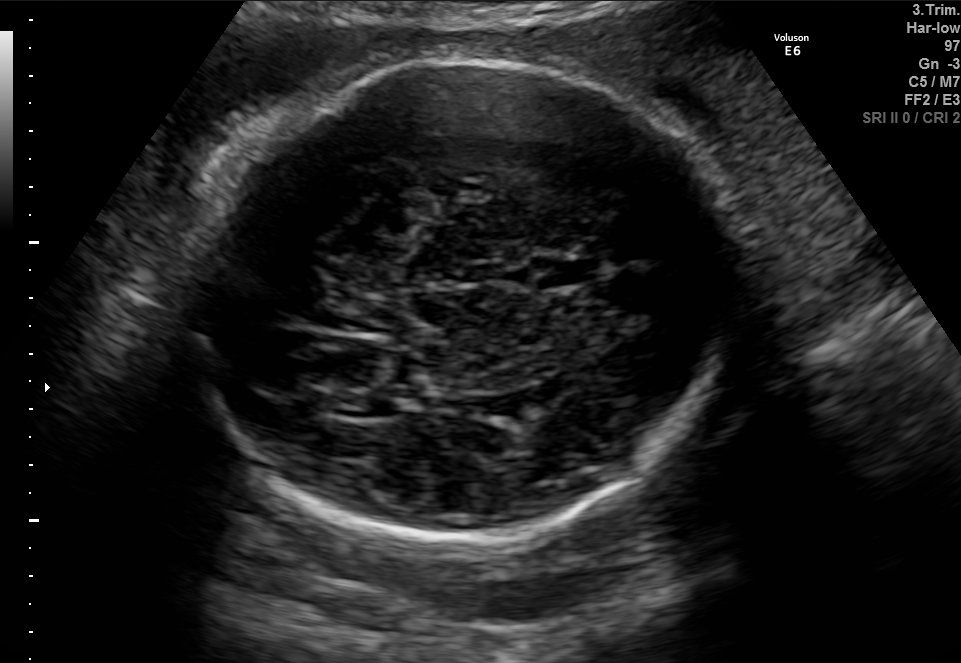
In this fetal brain, trans-thalamic plane, give the bounding box of the cavum septum pellucidum.

[538,257,597,289]